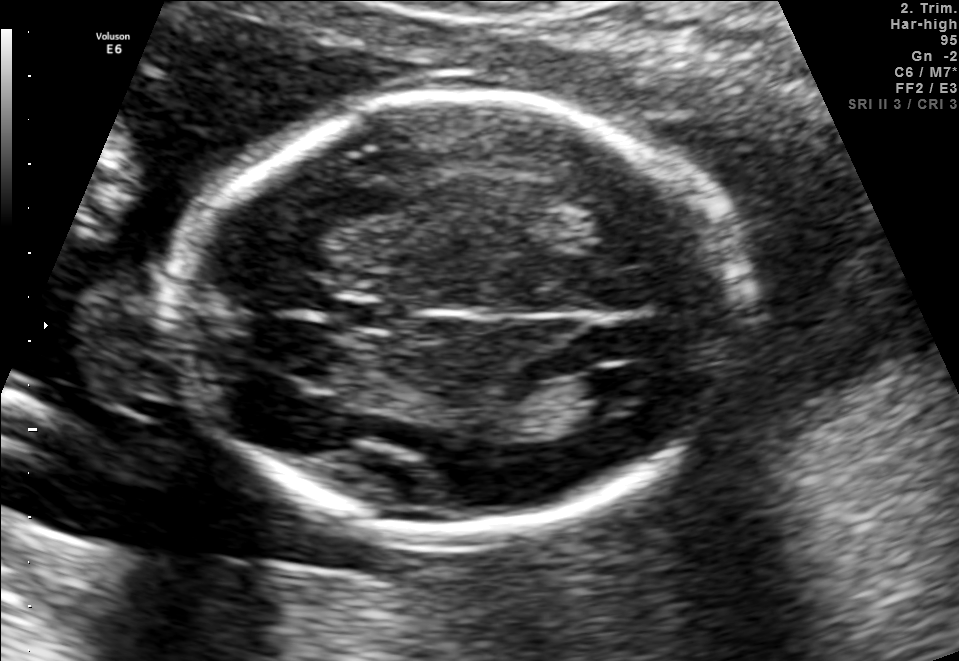
Fetal brain, trans-ventricular plane. Locate the fetal head.

Head: [167,85,762,546]